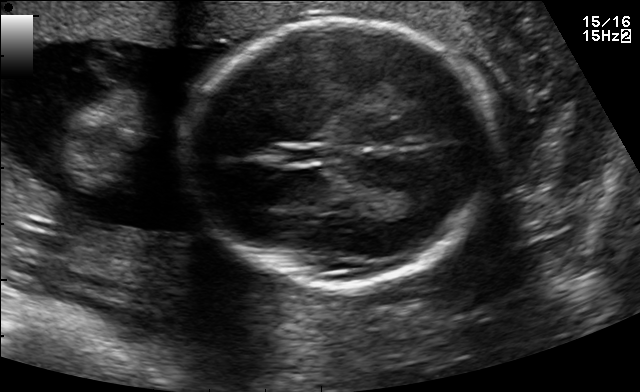
Fetal brain, trans-thalamic plane. Where is the fetal head?

Head bounding box: [188,23,495,288]